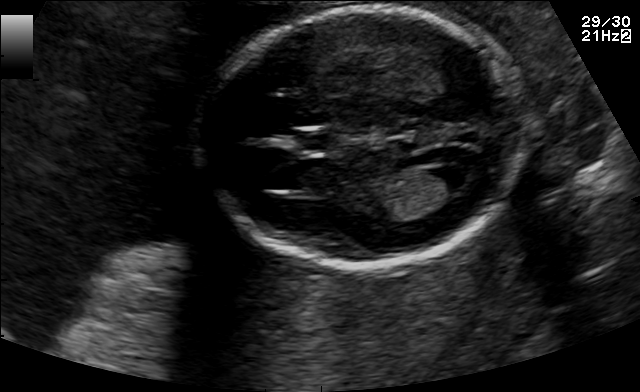
Fetal brain, trans-ventricular plane. Locate the fetal head.

Head: [195,4,539,275]